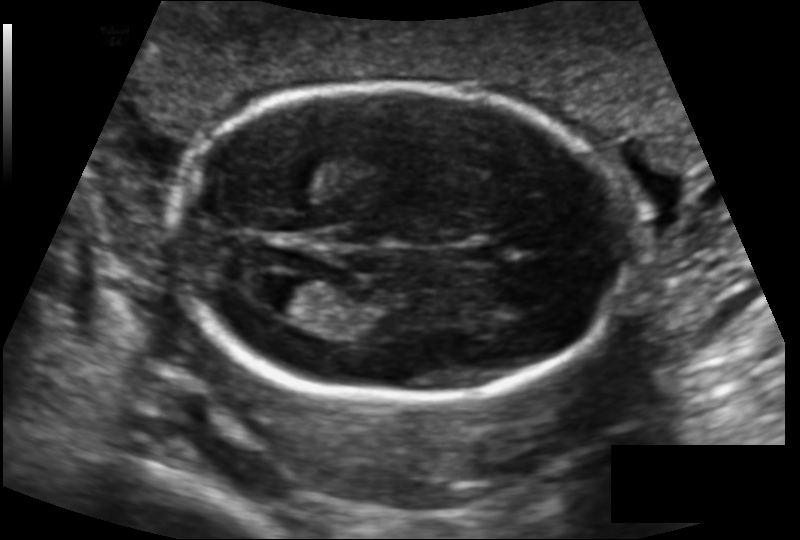
Measure the fetal head circumference shown in this ultrasound image. Image width: 104.8 mm.

Head circumference: 165.4 mm.